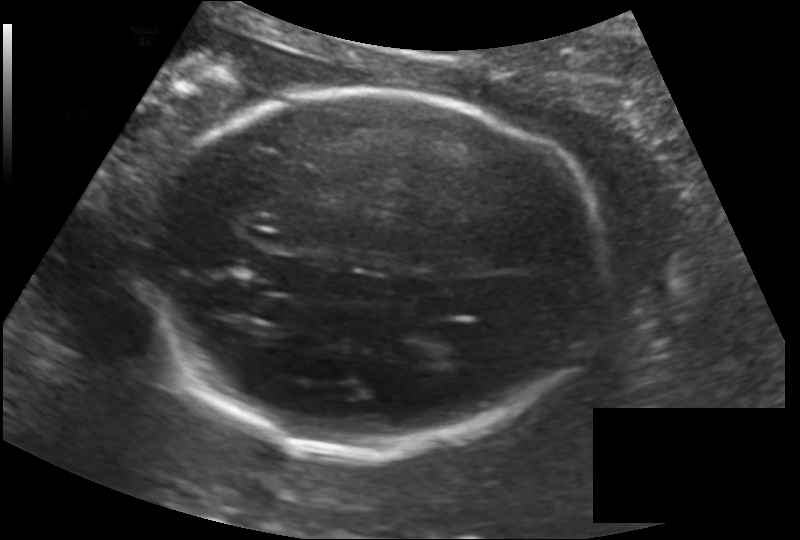
In this fetal head ultrasound, give the bounding box of the fetal head. Image width: 136.3 mm.

[148,93,599,455]